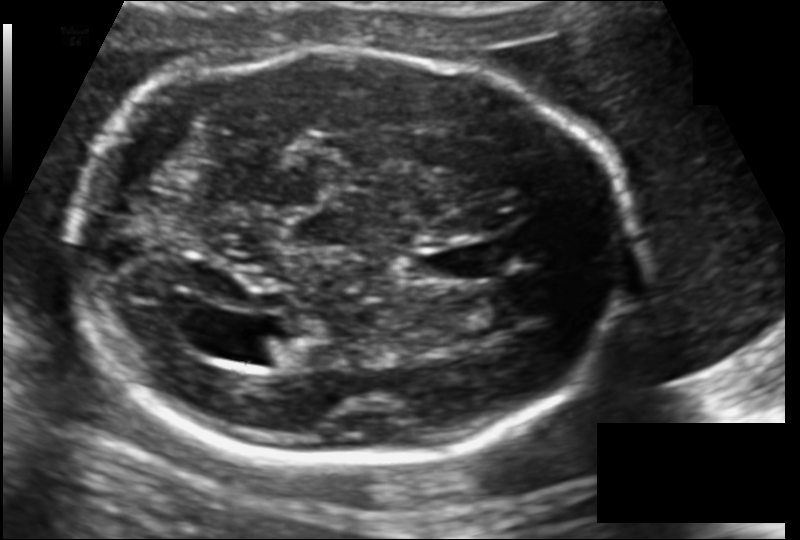
What is the fetal head circumference? Image width is 110.0 mm.

218.7 mm